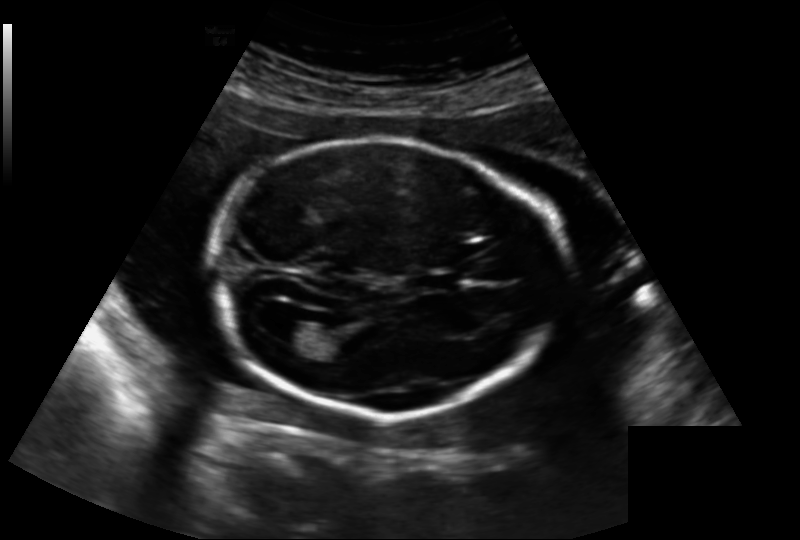
In this fetal head ultrasound, give bounding boxes for the head outline, cavum septum pellucidum (CSP), and lateral ventricle (LV), where visible. Image width: 150.3 mm.

Head: [210,139,563,416]
CSP: [418,271,460,291]
Lateral ventricle: [272,317,319,350]